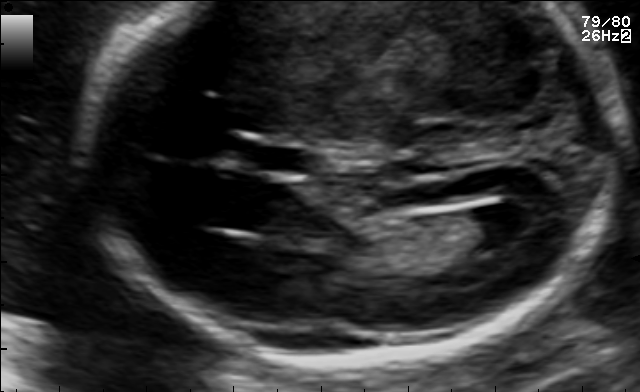
Fetal brain, trans-ventricular plane. Locate the lateral ventricle.

Lateral ventricle: [454,196,540,254]